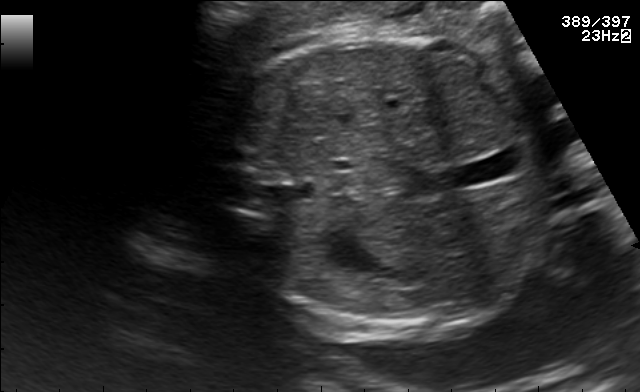
Identify the standard plane in this ultrasound image: fetal abdomen, fetal brain, fetal femur, fetal thorax, maternal cervix, or other. If it's fetal brain and one of the three standard brain planes (trans-thalamic, trans-cerebellum, trans-ventricular), name which.

Fetal abdomen